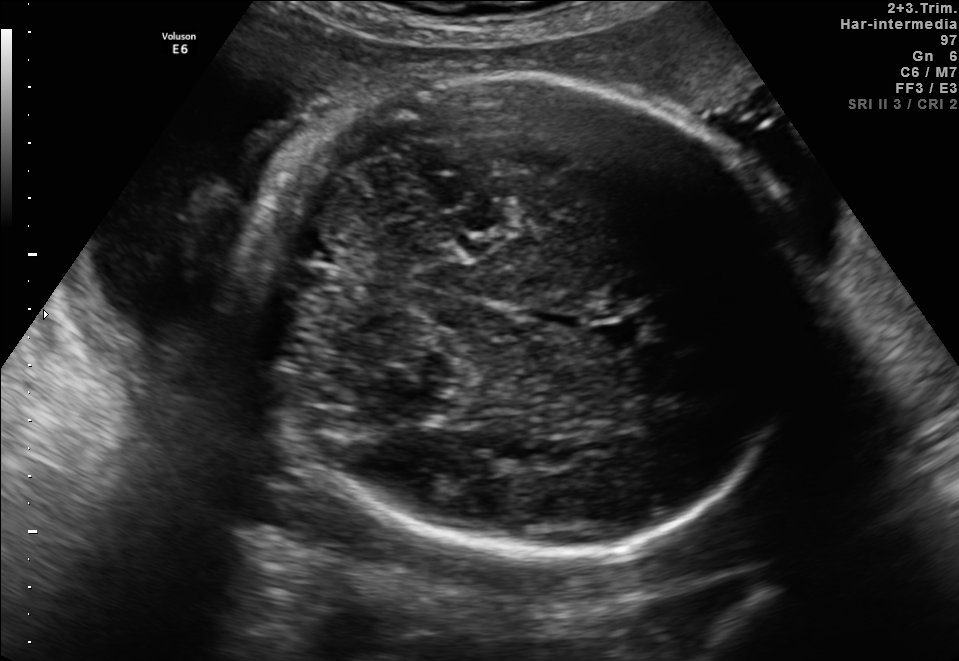
Fetal brain, trans-cerebellum plane. Where is the fetal head?

Head bounding box: [259,79,798,558]